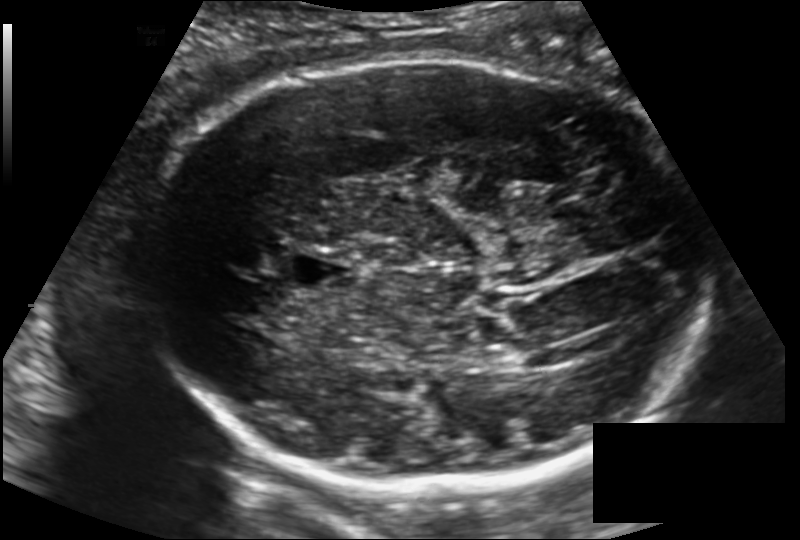
Fetal head ultrasound. Image width: 136.5 mm. Where is the fetal head?

Head bounding box: [137,59,710,486]